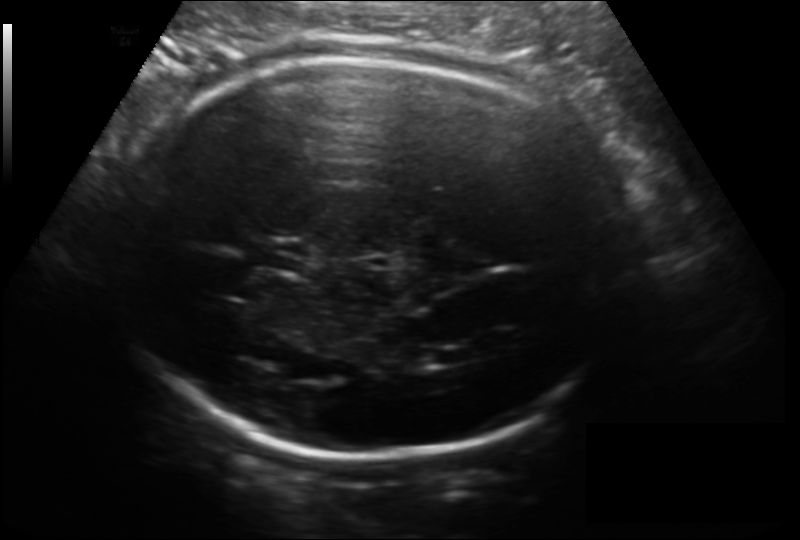
Fetal head ultrasound. Image width: 133.1 mm. Where is the fetal head?

Head bounding box: [109,59,629,457]